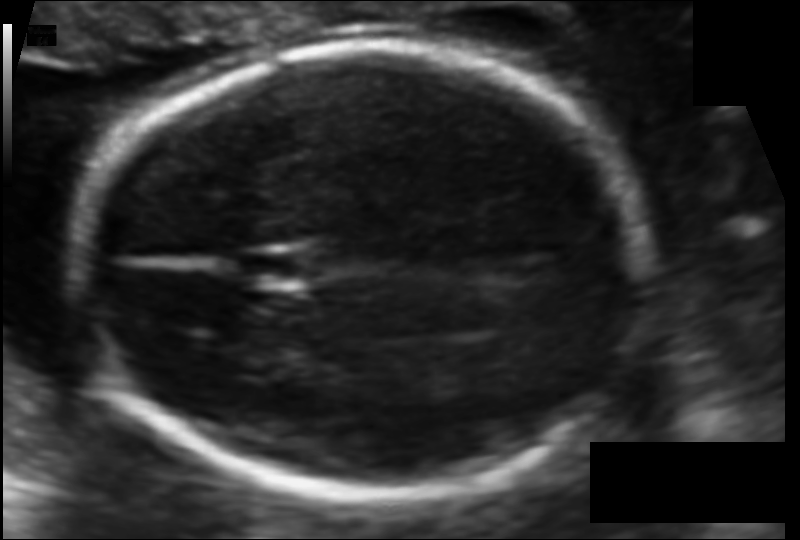
Estimate the fetal head circumference from this 2D ultrasound.

Head circumference: 178.5 mm (image width 84.8 mm).